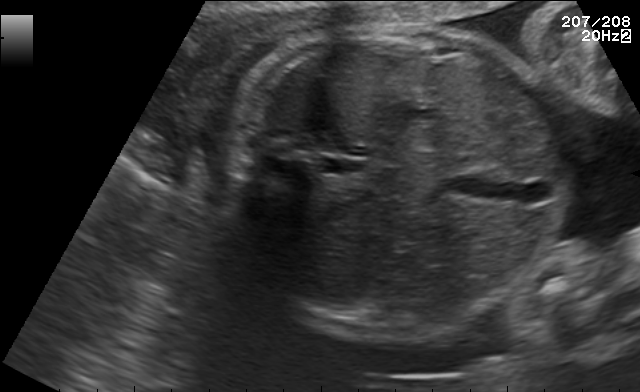
This is a 2D ultrasound frame. Does it show fetal abdomen, fetal brain, fetal femur, fetal thorax, maternal cervix, or other? If it's fetal brain and one of the three standard brain planes (trans-thalamic, trans-cerebellum, trans-ventricular), name which.

Fetal abdomen